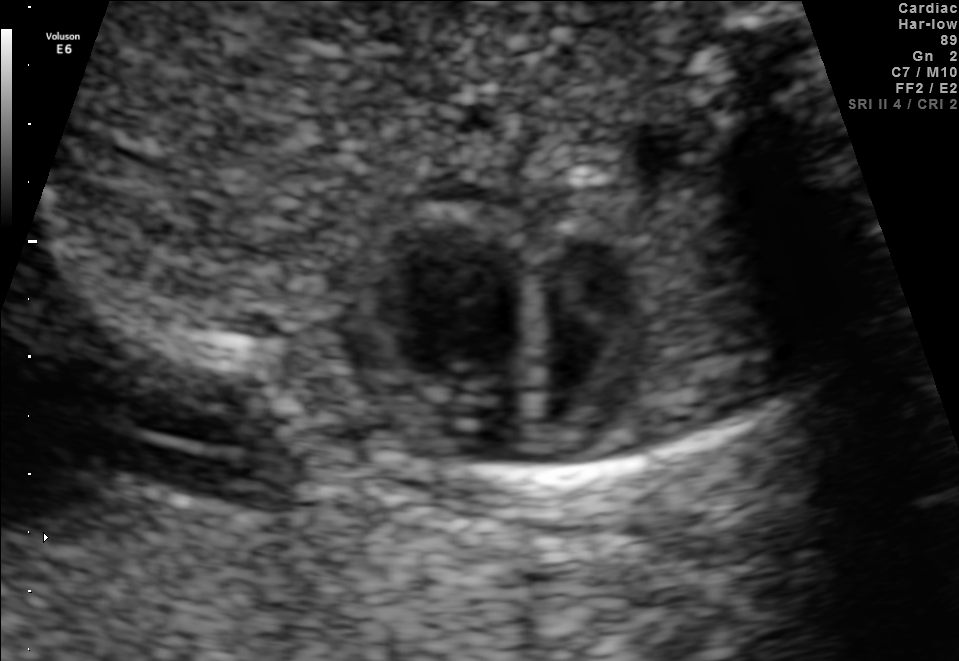
Identify the standard plane in this ultrasound image: fetal abdomen, fetal brain, fetal femur, fetal thorax, maternal cervix, or other. If it's fetal brain and one of the three standard brain planes (trans-thalamic, trans-cerebellum, trans-ventricular), name which.

Other